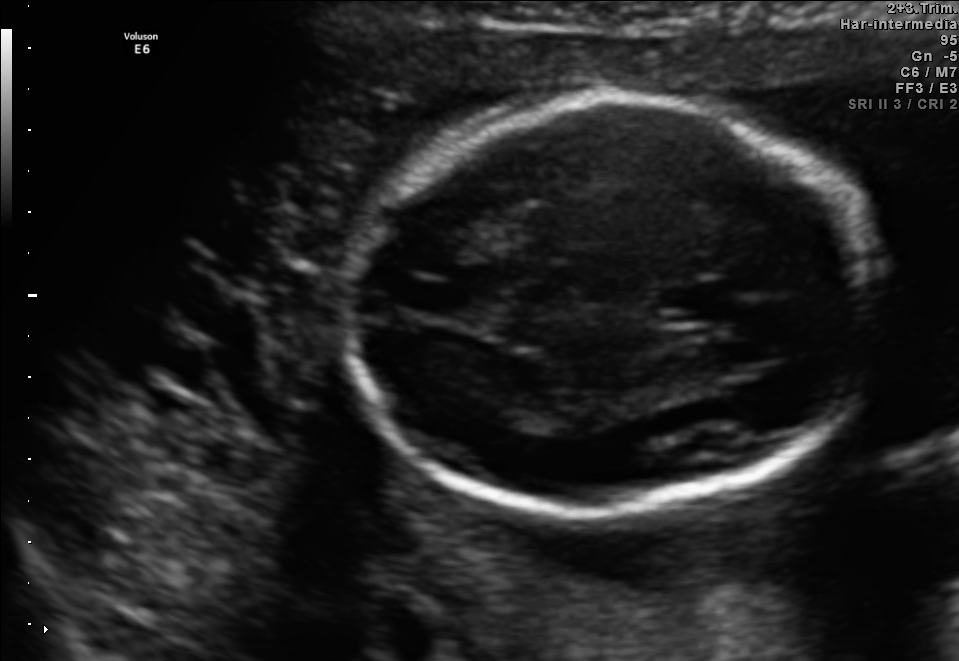
Fetal brain, trans-thalamic plane. Where is the cavum septum pellucidum?

CSP bounding box: [660,280,730,324]